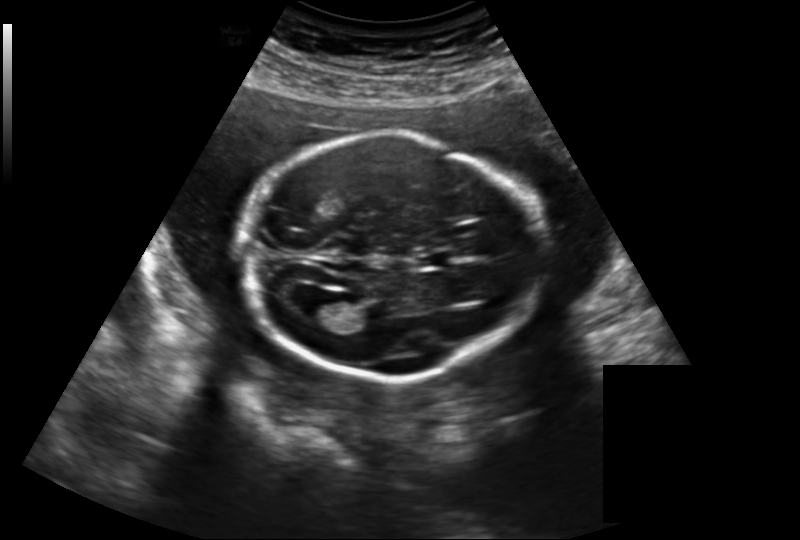
In this fetal head ultrasound, give the bounding box of the cavum septum pellucidum. Image width: 175.2 mm.

[417,250,453,269]